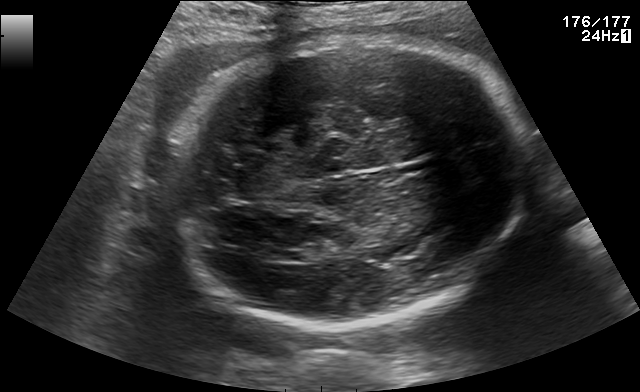
Fetal brain, trans-thalamic plane. Locate the fetal head and, if visible, the cavum septum pellucidum (CSP) and lateral ventricle (LV). Give bounding boxes as [x1,y1,x2,y2].

Head: [164,37,527,321]
Lateral ventricle: [270,251,307,263]